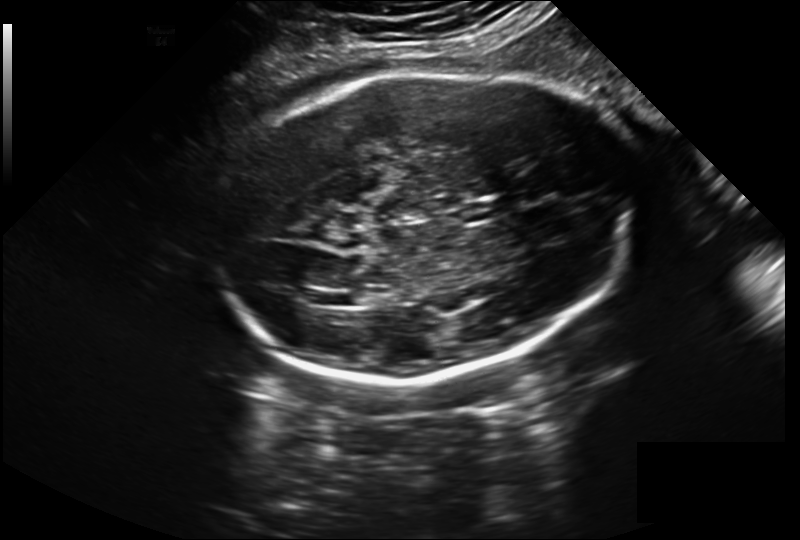
In this fetal head ultrasound, give the bounding box of the fetal head. Image width: 194.5 mm.

[210,69,633,380]